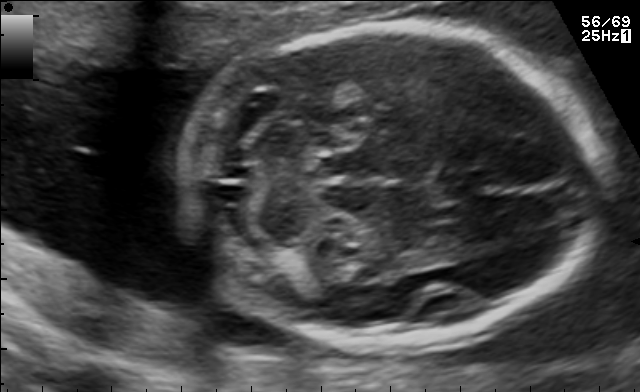
Fetal brain, trans-cerebellum plane. Give [x1,y1,x2,y2] bounding boxes for each visible structure among: fetal head, CSP, LV.

Head: [184,23,606,342]
CSP: [429,162,497,208]